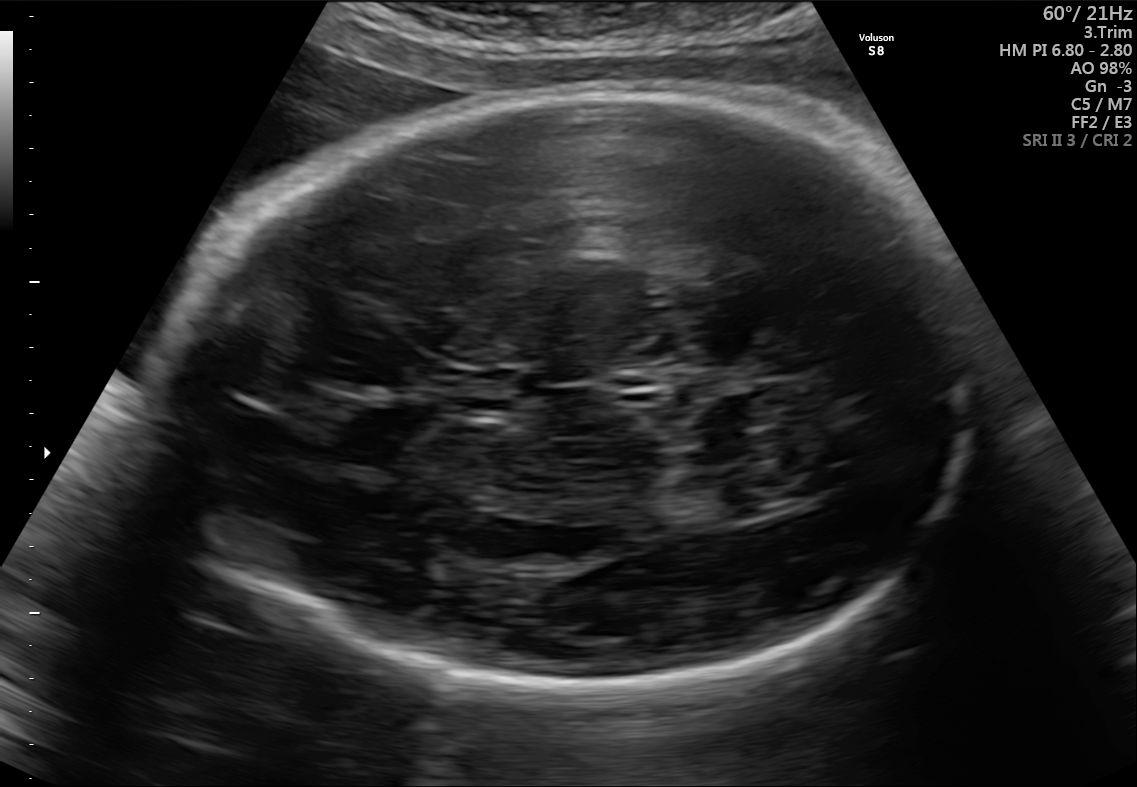
Fetal brain, trans-thalamic plane. Where is the fetal head?

Head bounding box: [161,94,978,705]